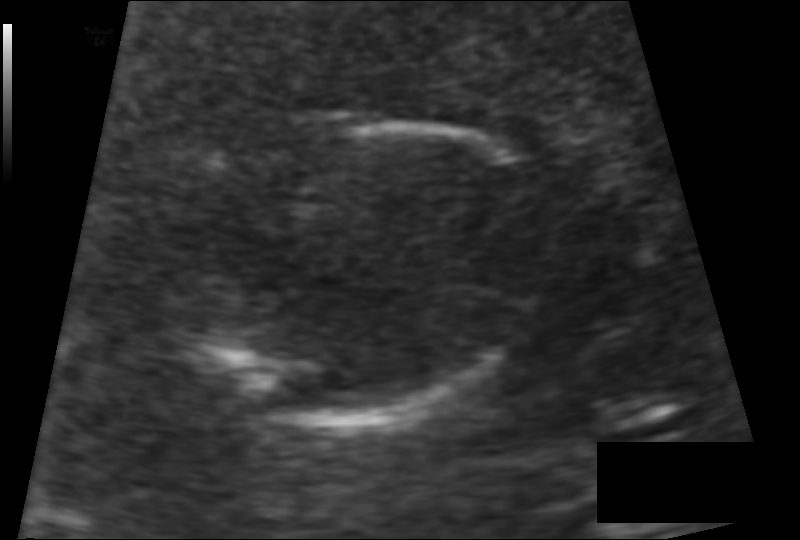
Measure the fetal head circumference shown in this ultrasound image. Image width: 74.1 mm.

Head circumference: 97.0 mm.